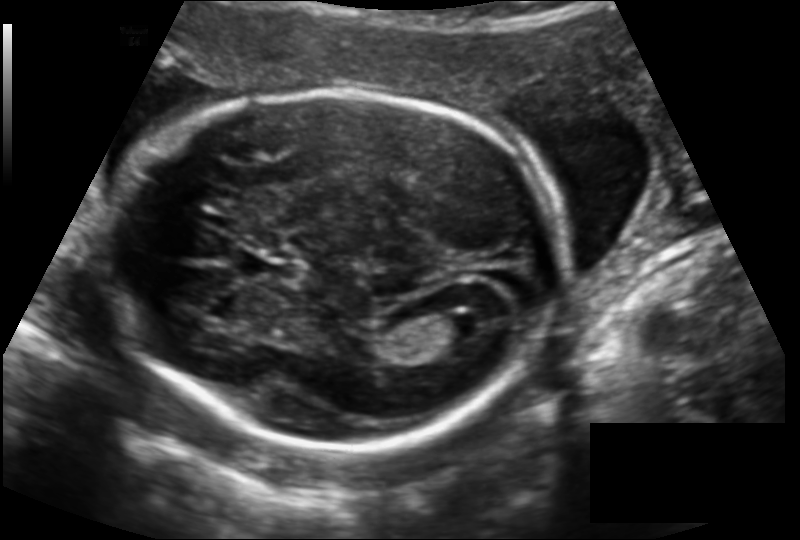
In this fetal head ultrasound, give the bounding box of the lateral ventricle. Image width: 113.5 mm.

[427,307,482,347]